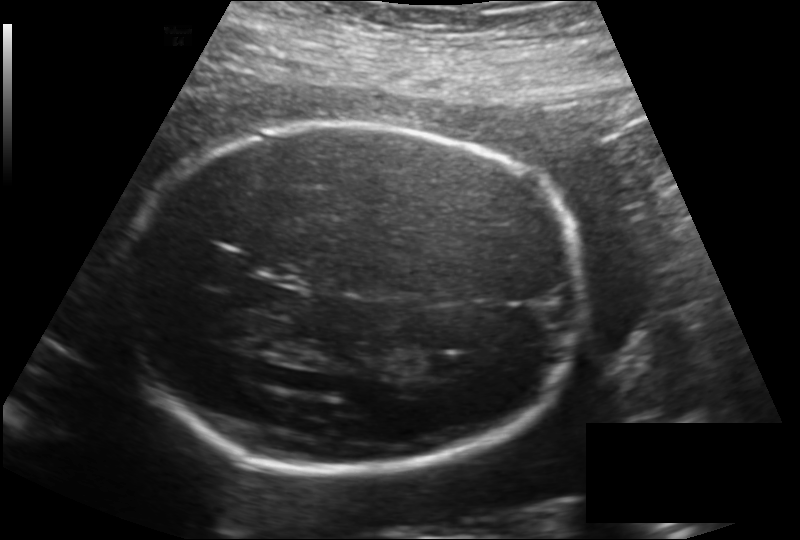
Fetal head ultrasound. Image width: 149.9 mm. Where is the cavum septum pellucidum?

CSP bounding box: [242,278,306,322]